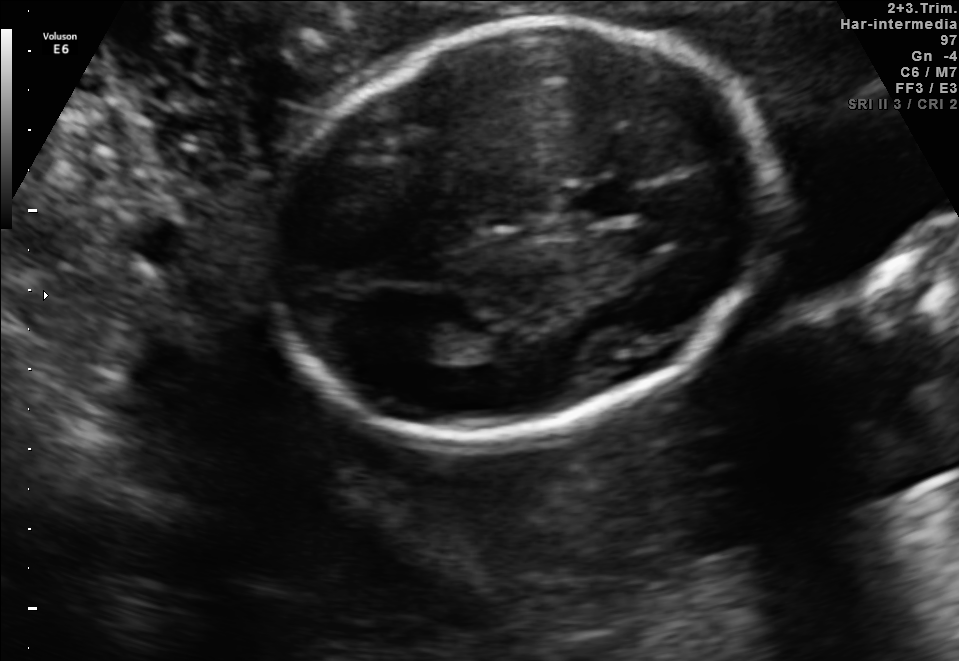
In this fetal brain, trans-thalamic plane, give the bounding box of the fetal head.

[272,23,767,438]